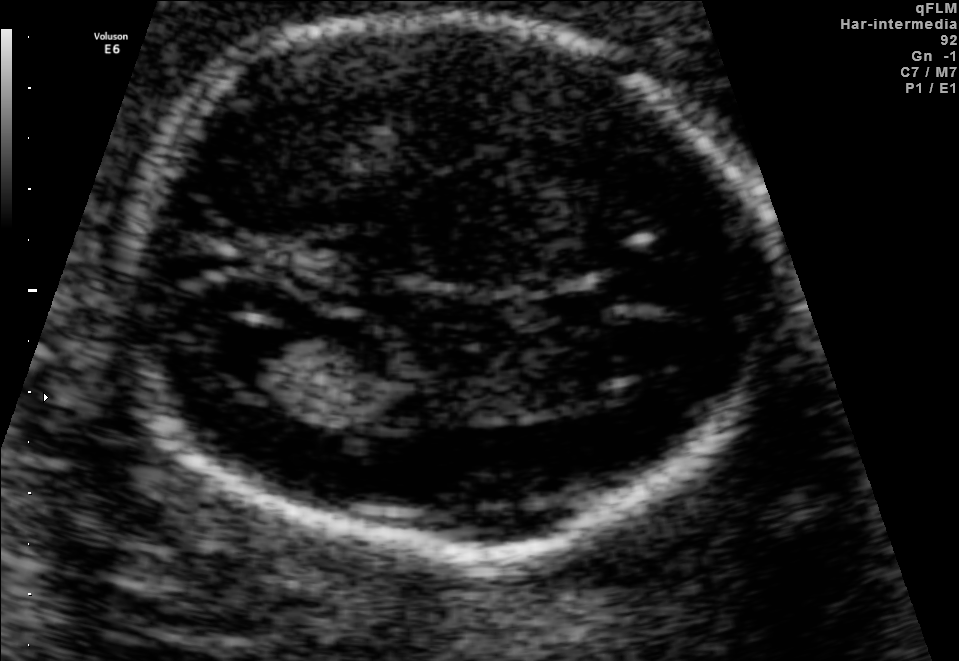
Fetal brain, trans-ventricular plane. Locate the fetal head and, if visible, the cavum septum pellucidum (CSP) and lateral ventricle (LV). Give bounding boxes as [x1,y1,x2,y2].

Head: [100,6,783,571]
Lateral ventricle: [190,307,298,392]